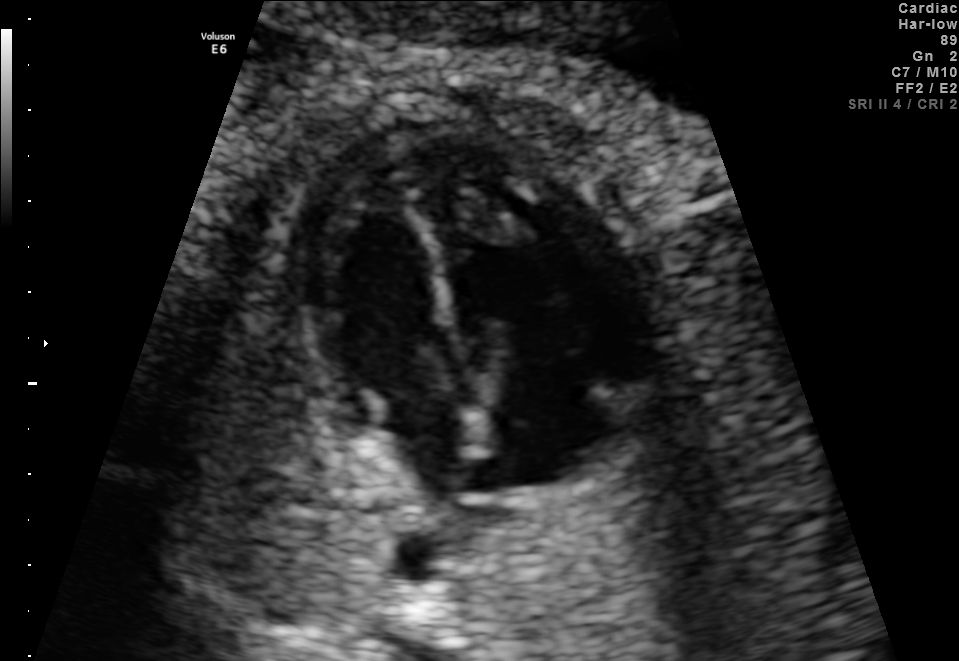
This is a 2D ultrasound frame. Does it show fetal abdomen, fetal brain, fetal femur, fetal thorax, maternal cervix, or other? If it's fetal brain and one of the three standard brain planes (trans-thalamic, trans-cerebellum, trans-ventricular), name which.

Fetal thorax